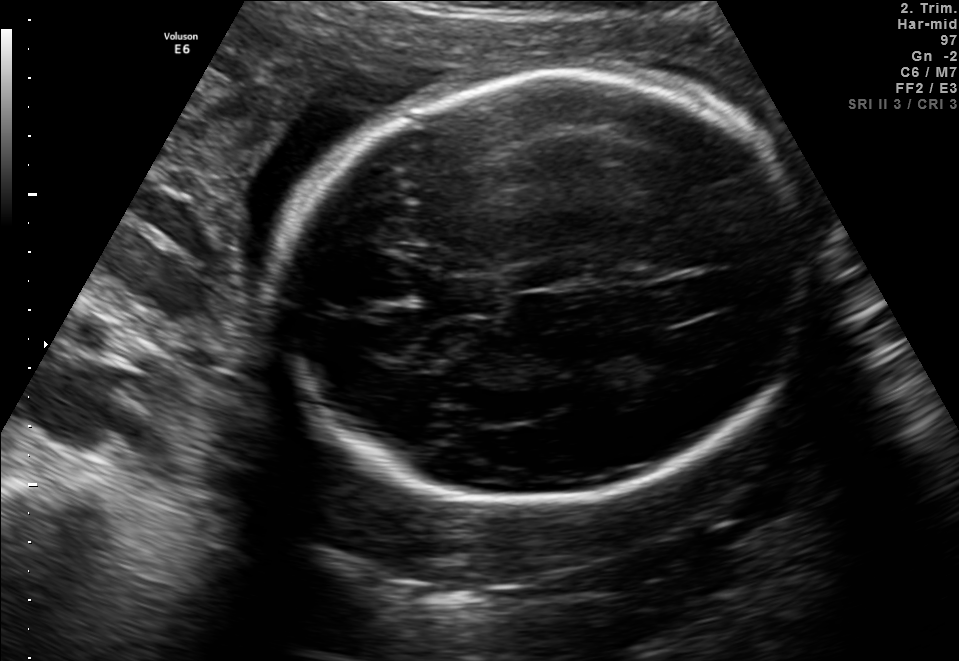
Fetal brain, trans-ventricular plane. Locate the fetal head and, if visible, the cavum septum pellucidum (CSP) and lateral ventricle (LV). Give bounding boxes as [x1,y1,x2,y2].

Head: [263,66,822,517]